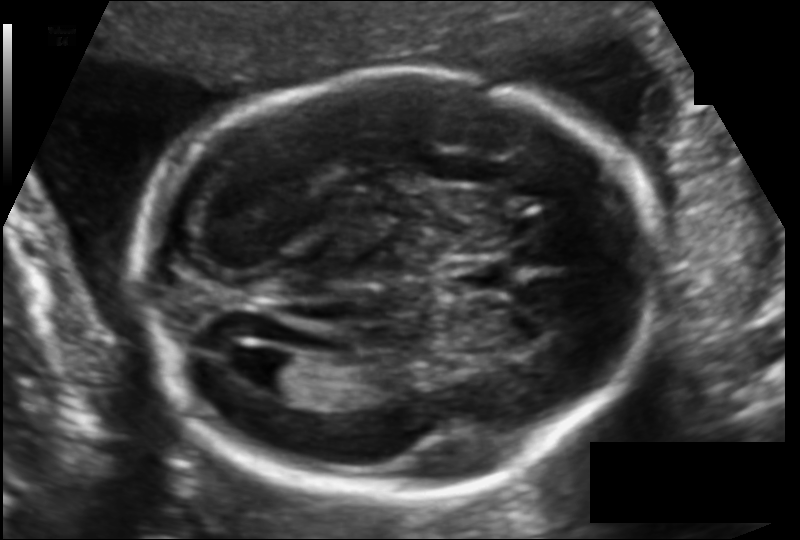
From this fetal ultrasound, estimate the head circumference (image width 97.1 mm).

Head circumference: 184.2 mm.